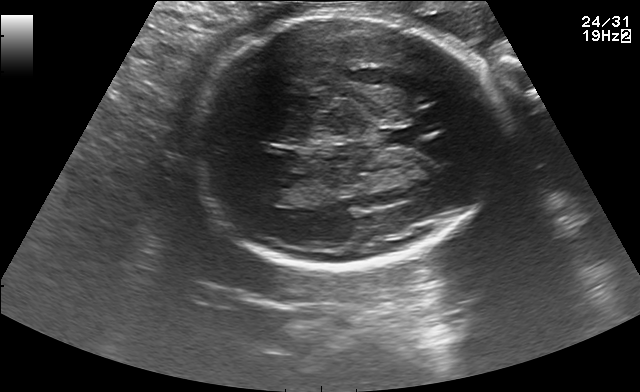
Fetal brain, trans-thalamic plane. Give [x1,y1,x2,y2] bounding boxes for each visible structure among: fetal head, CSP, LV.

Head: [193,12,495,269]
CSP: [380,124,417,148]
Lateral ventricle: [253,179,301,207]